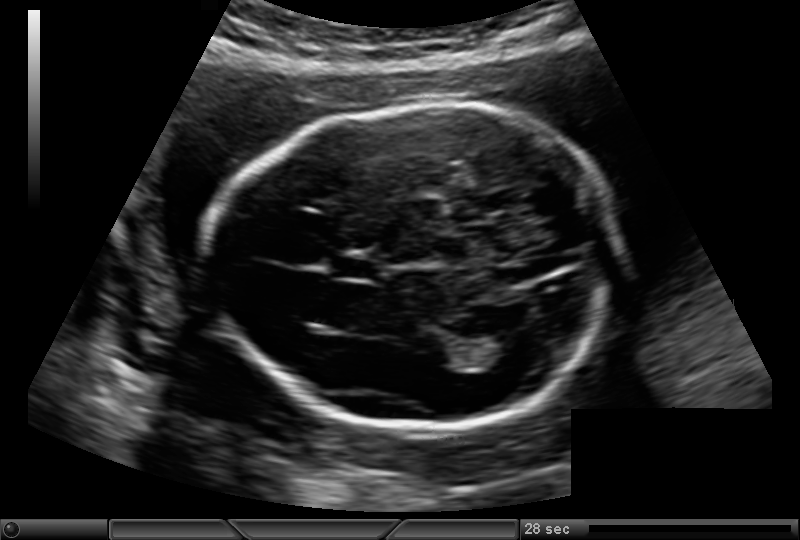
In this fetal head ultrasound, give the bounding box of the fetal head. Image width: 117.2 mm.

[209,107,616,430]